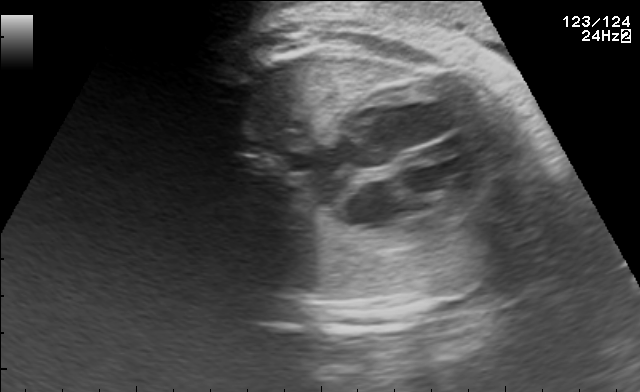
Which standard ultrasound plane is shown: fetal abdomen, fetal brain, fetal femur, fetal thorax, maternal cervix, or other? If it's fetal brain and one of the three standard brain planes (trans-thalamic, trans-cerebellum, trans-ventricular), name which.

Fetal thorax